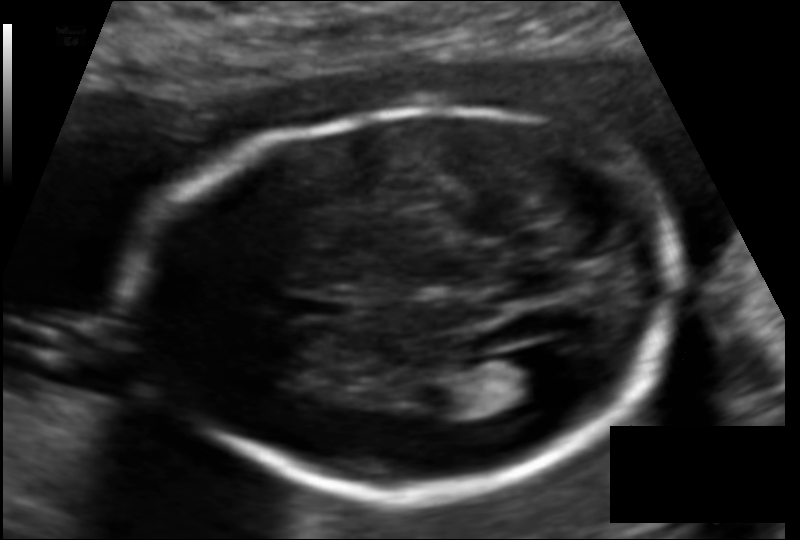
In this fetal head ultrasound, give the bounding box of the lateral ventricle. Image width: 91.1 mm.

[481,344,561,413]